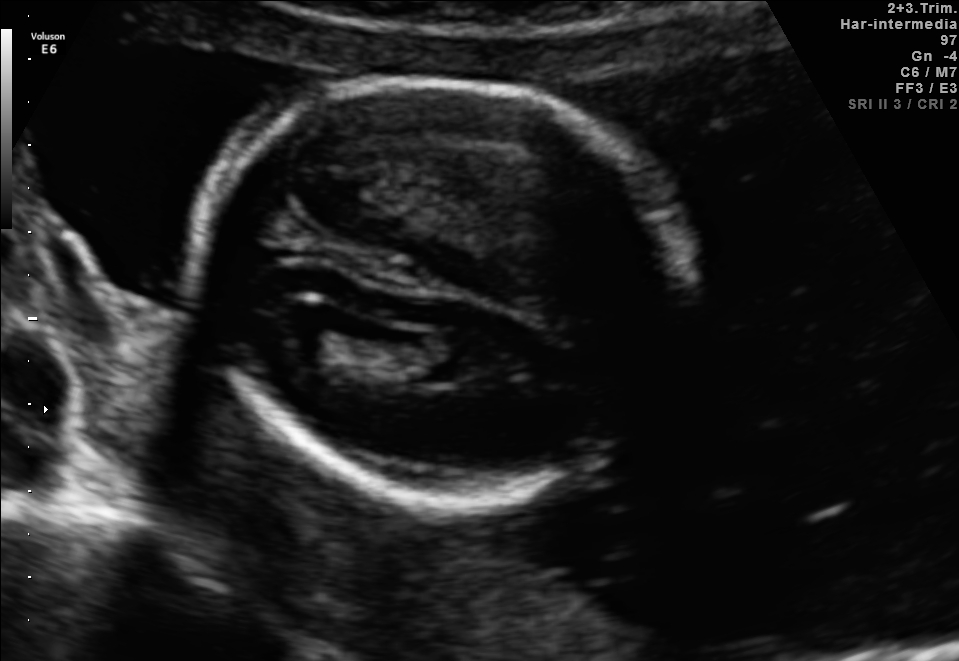
Identify the standard plane in this ultrasound image: fetal abdomen, fetal brain, fetal femur, fetal thorax, maternal cervix, or other. If it's fetal brain and one of the three standard brain planes (trans-thalamic, trans-cerebellum, trans-ventricular), name which.

Fetal brain (trans-ventricular plane)